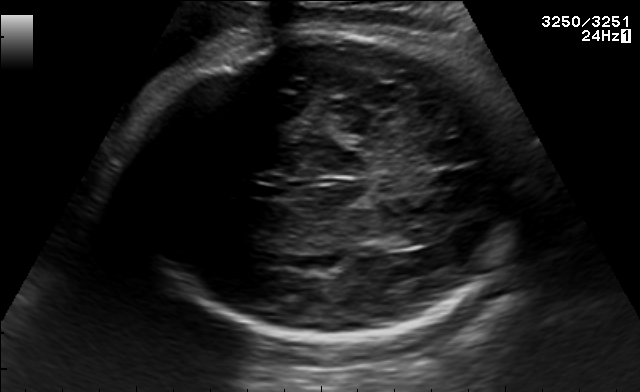
Fetal brain, trans-thalamic plane. Locate the cavum septum pellucidum.

CSP: [250,183,283,200]